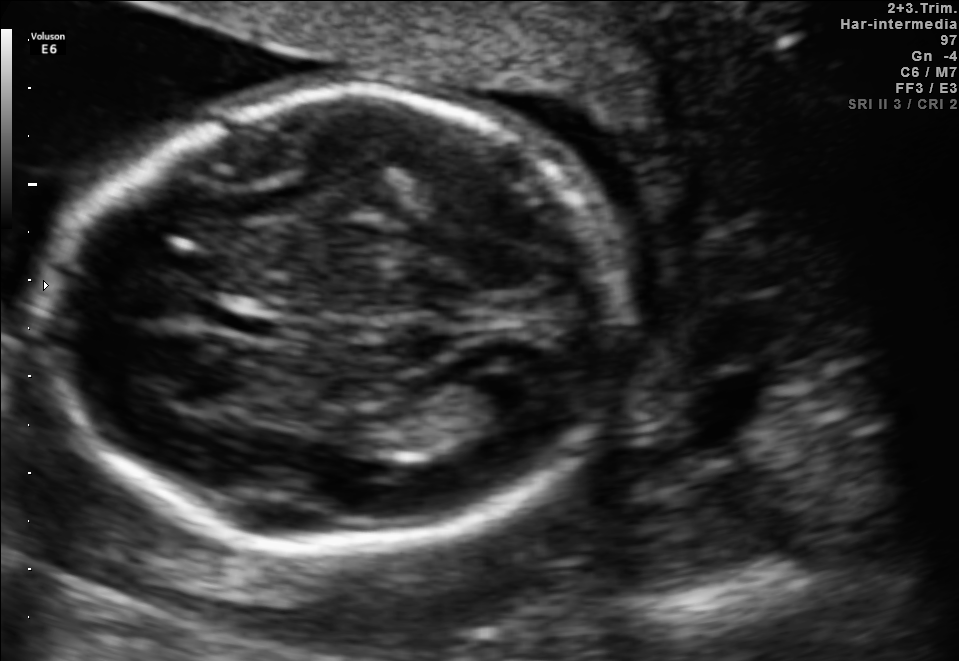
Fetal brain, trans-ventricular plane. Locate the fetal head.

Head: [41,81,646,560]